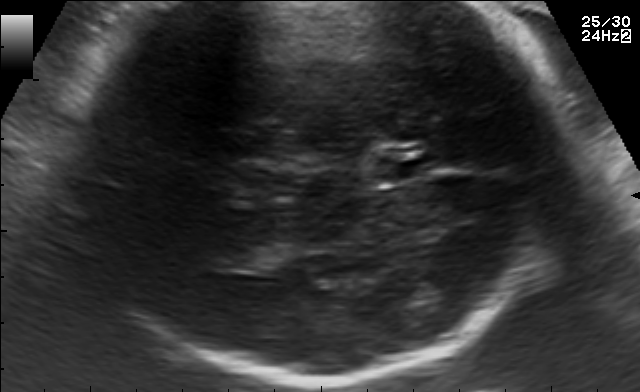
In this fetal brain, trans-thalamic plane, give the bounding box of the cavum septum pellucidum.

[372,149,436,188]